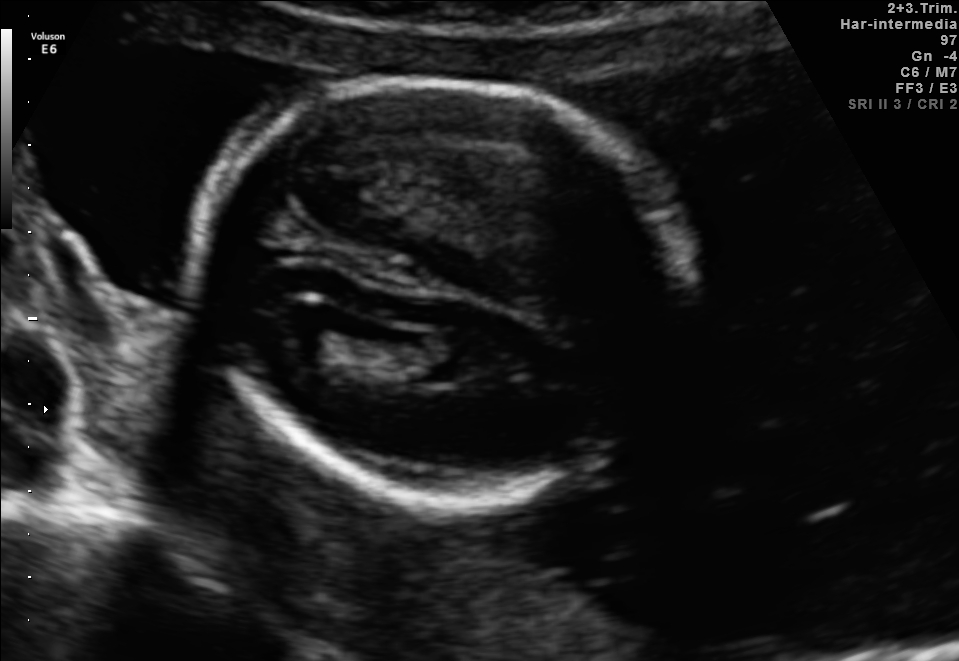
Fetal brain, trans-ventricular plane. Locate the fetal head and, if visible, the cavum septum pellucidum (CSP) and lateral ventricle (LV). Give bounding boxes as [x1,y1,x2,y2].

Head: [181,69,716,512]